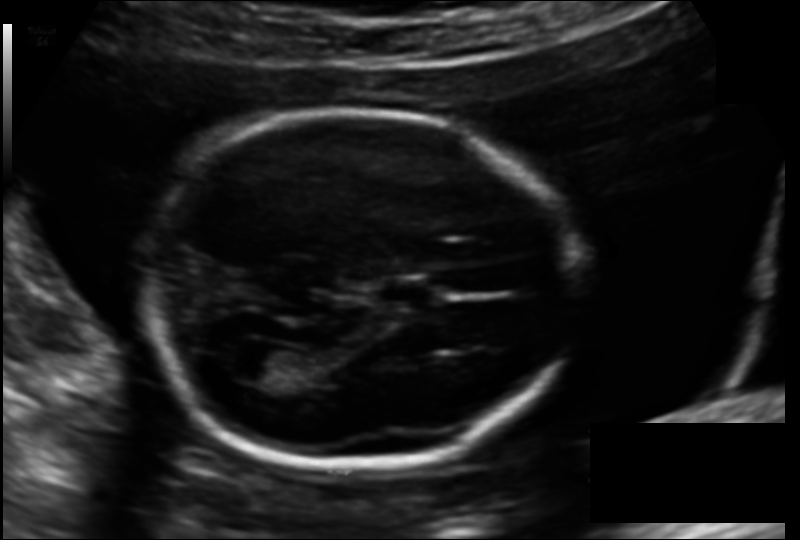
In this fetal head ultrasound, give the bounding box of the cavum septum pellucidum. Image width: 109.9 mm.

[378,277,437,304]